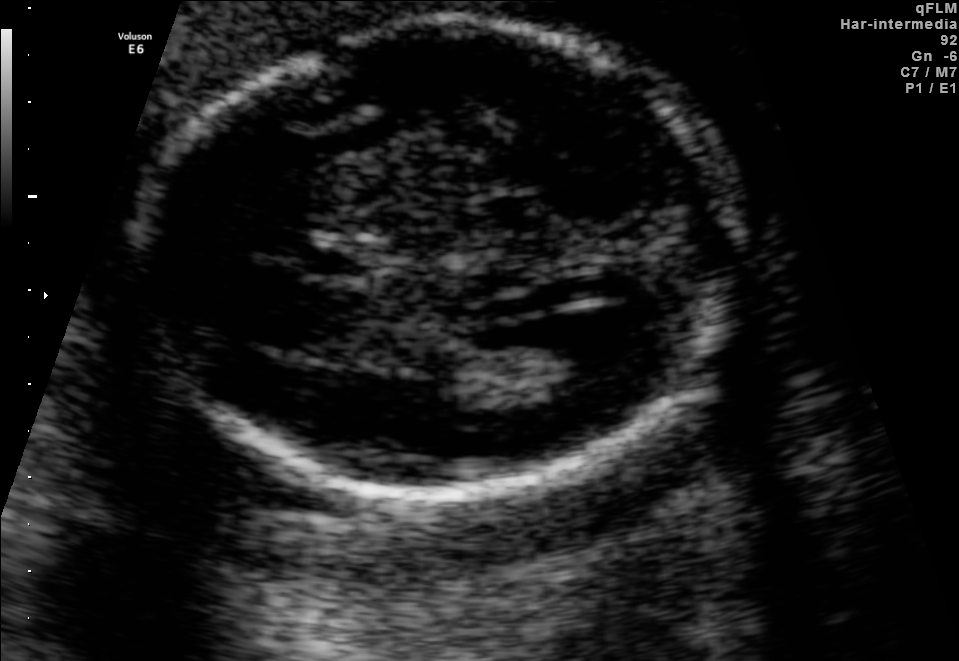
Fetal brain, trans-ventricular plane. Where is the fetal head?

Head bounding box: [130,7,745,498]